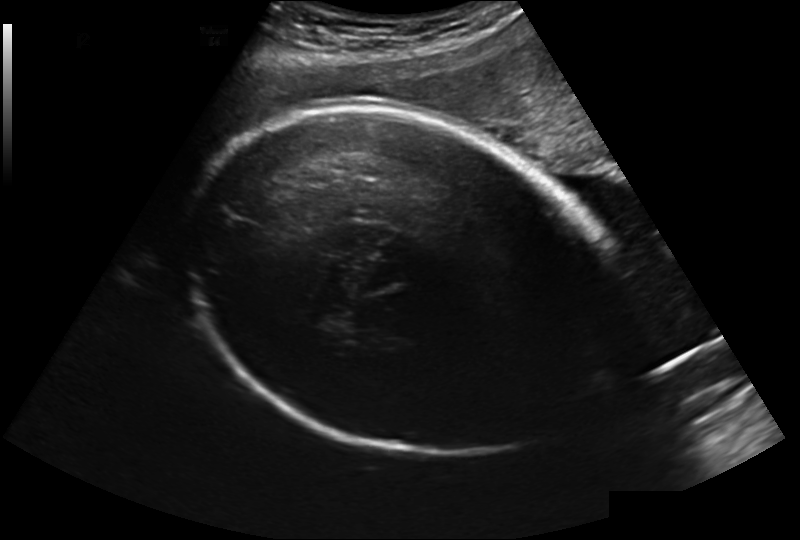
Fetal head ultrasound. Image width: 192.6 mm. Where is the fetal head?

Head bounding box: [185,109,611,455]